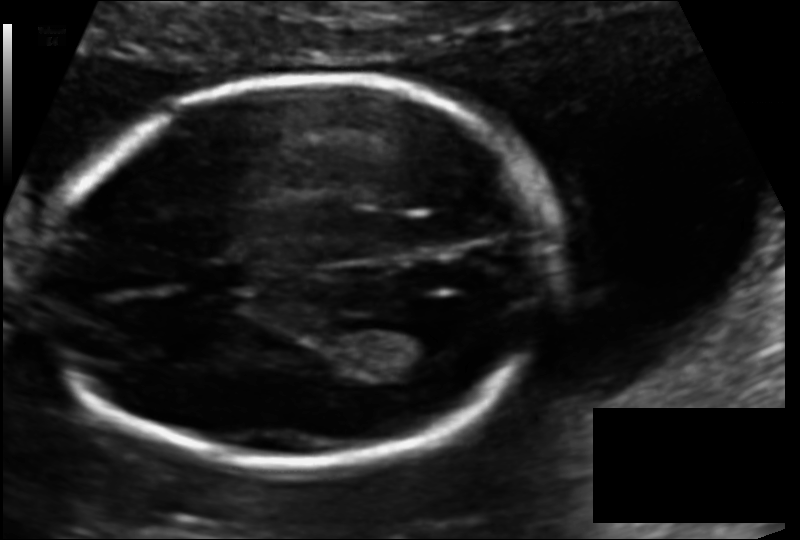
Measure the fetal head circumference shown in this ultrasound image. Image width: 90.5 mm.

Head circumference: 167.7 mm.